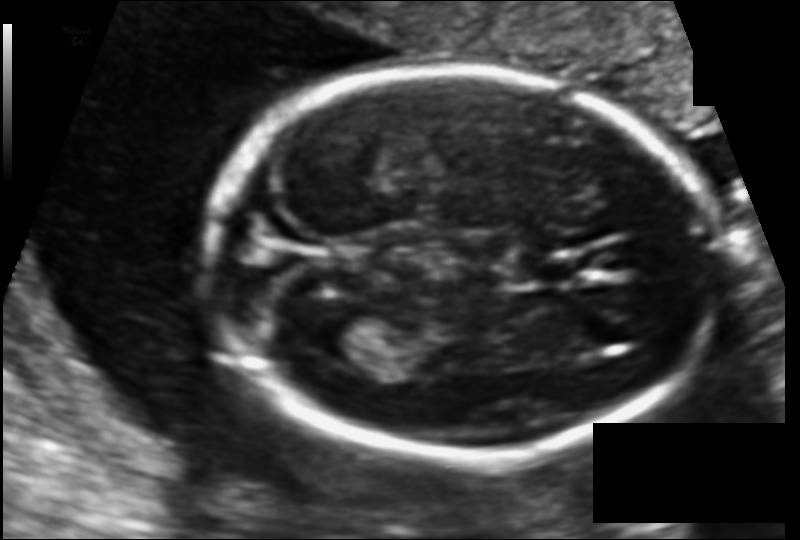
Fetal head ultrasound. Image width: 86.7 mm. Give [x1,y1,x2,y2] bounding boxes for each visible structure among: fetal head, CSP, LV.

Head: [211,67,716,457]
CSP: [519,254,582,287]
Lateral ventricle: [300,297,382,367]